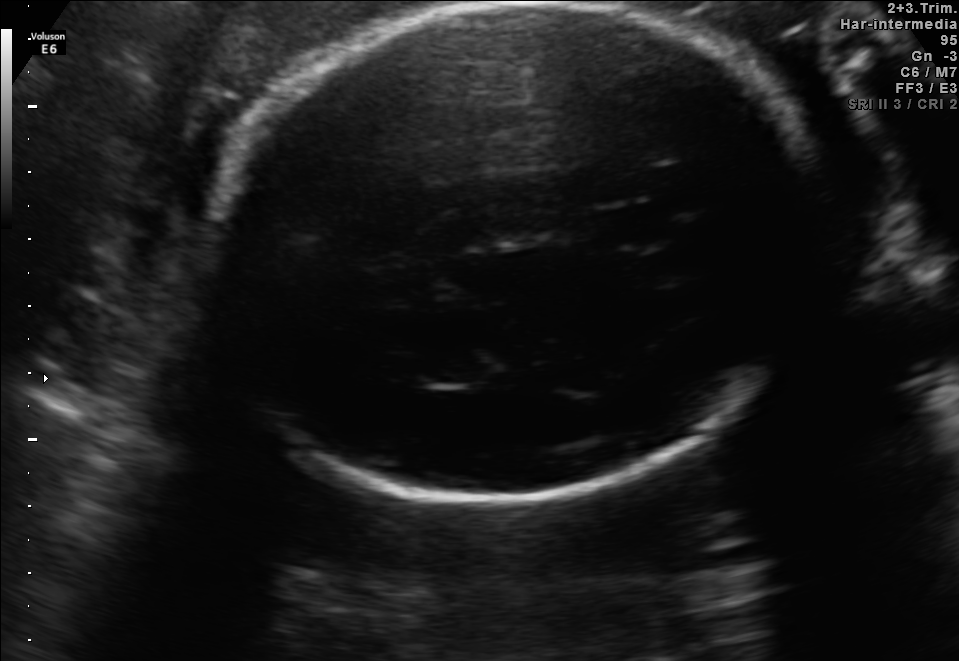
Fetal brain, trans-thalamic plane. Give [x1,y1,x2,y2] bounding boxes for each visible structure among: fetal head, CSP, LV.

Head: [207,3,824,502]
CSP: [589,202,663,249]
Lateral ventricle: [407,349,483,384]